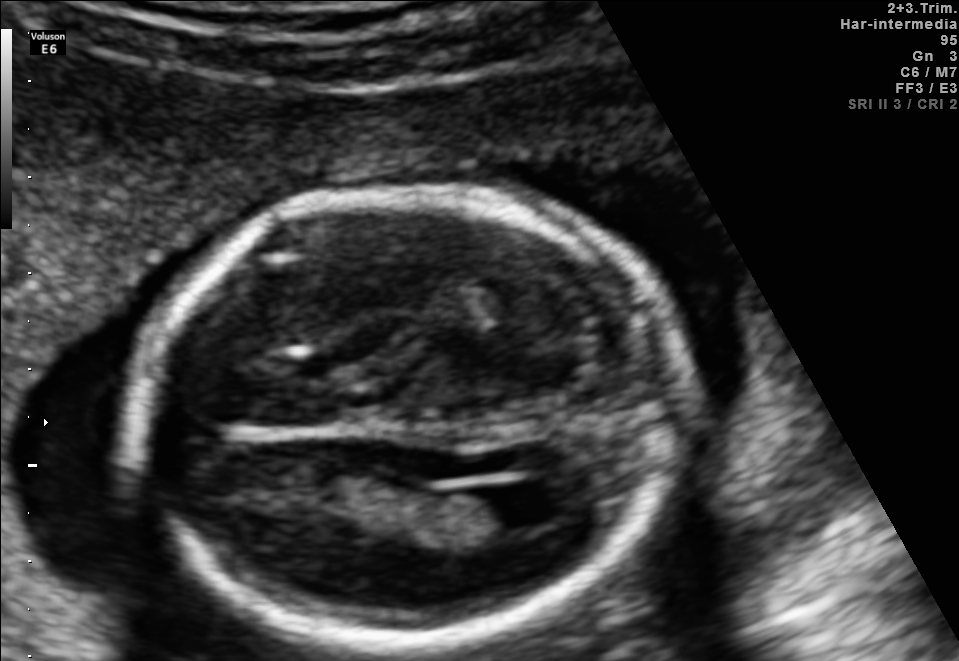
Fetal brain, trans-ventricular plane. Locate the fetal head.

Head: [121,177,702,658]